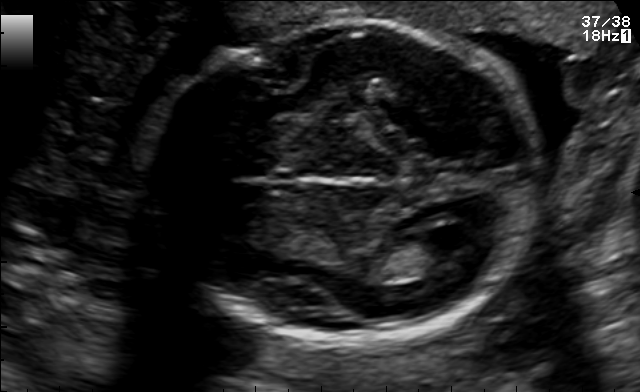
Fetal brain, trans-ventricular plane. Where is the lateral ventricle?

Lateral ventricle bounding box: [422,215,491,257]